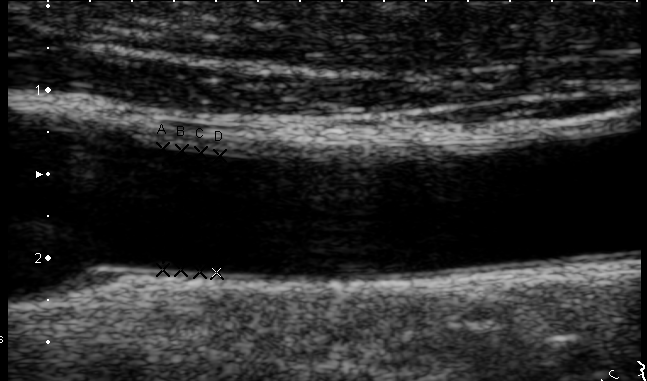
Classify this ultrasound image as one of these — fetal abdomen, fetal brain, fetal femur, fetal thorax, maternal cervix, or other. If it's fetal brain and one of the three standard brain planes (trans-thalamic, trans-cerebellum, trans-ventricular), name which.

Other